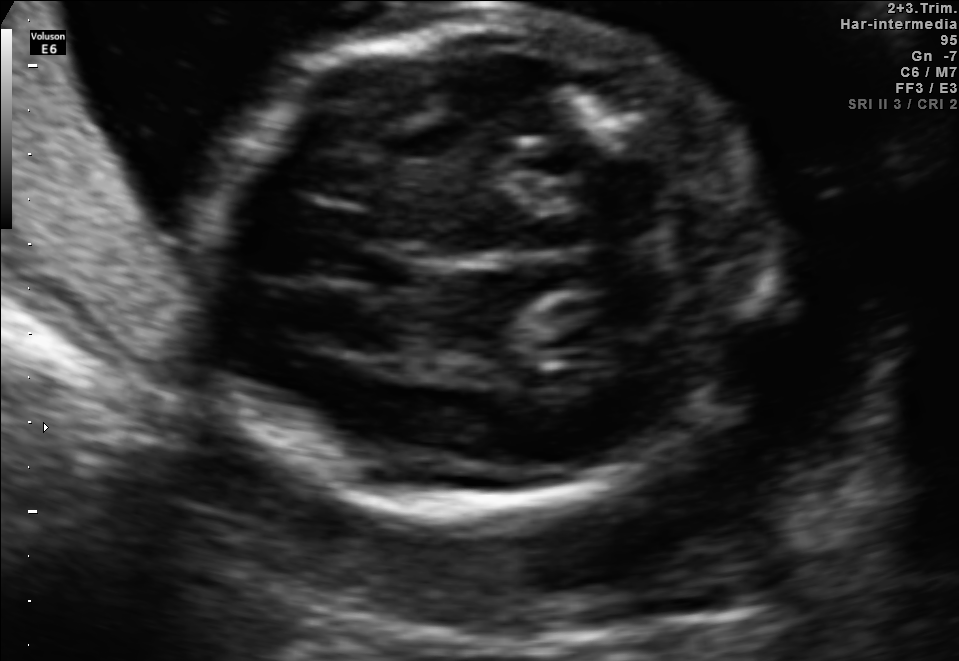
Fetal brain, trans-cerebellum plane. Where is the cavum septum pellucidum?

CSP bounding box: [348,245,426,295]